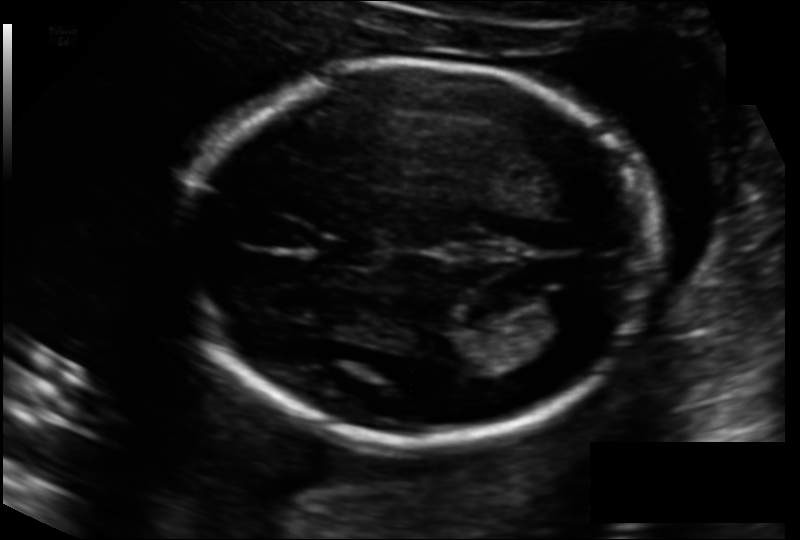
Fetal head ultrasound. Image width: 106.6 mm. Where is the lateral ventricle?

Lateral ventricle bounding box: [523,283,595,341]